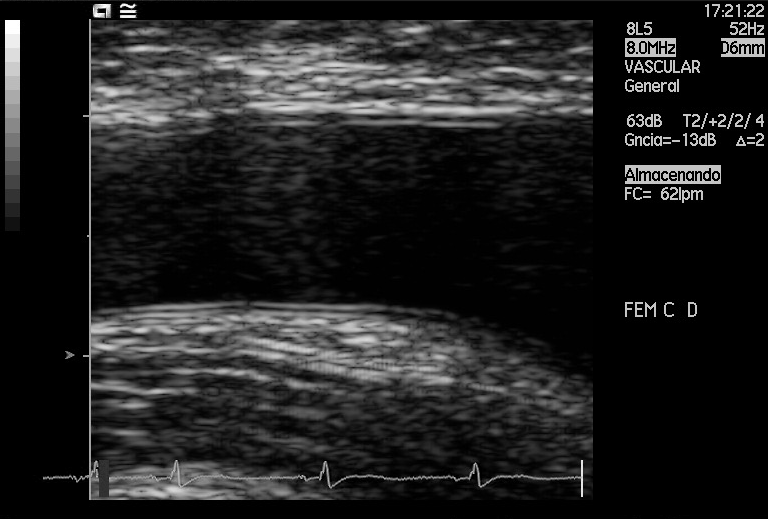
Identify the standard plane in this ultrasound image: fetal abdomen, fetal brain, fetal femur, fetal thorax, maternal cervix, or other. If it's fetal brain and one of the three standard brain planes (trans-thalamic, trans-cerebellum, trans-ventricular), name which.

Other